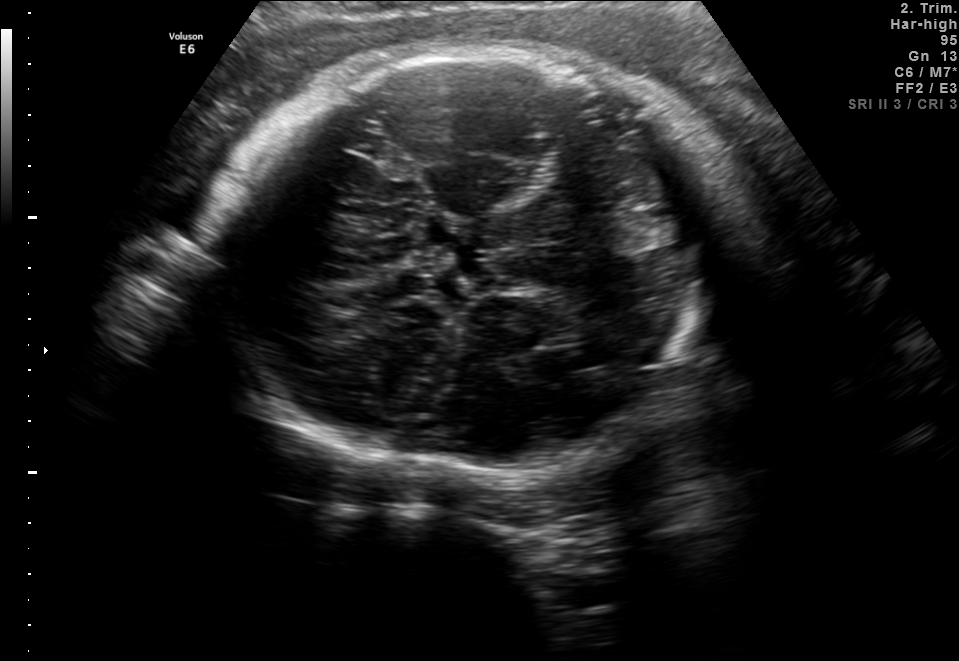
Fetal brain, trans-thalamic plane. Locate the fetal head and, if visible, the cavum septum pellucidum (CSP) and lateral ventricle (LV). Give bounding boxes as [x1,y1,x2,y2].

Head: [204,49,747,472]